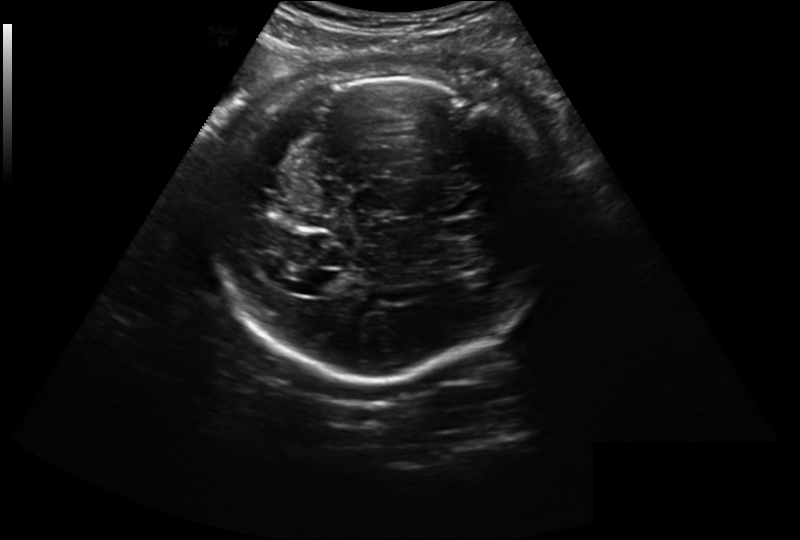
Fetal head ultrasound. Image width: 208.4 mm. Where is the cavum septum pellucidum?

CSP bounding box: [441,219,477,237]